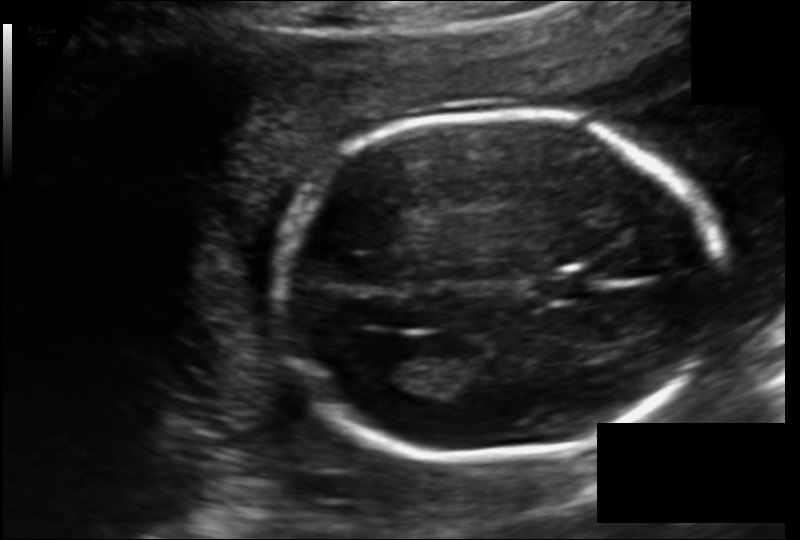
In this fetal head ultrasound, give the bounding box of the fetal head. Image width: 107.8 mm.

[274,110,729,454]